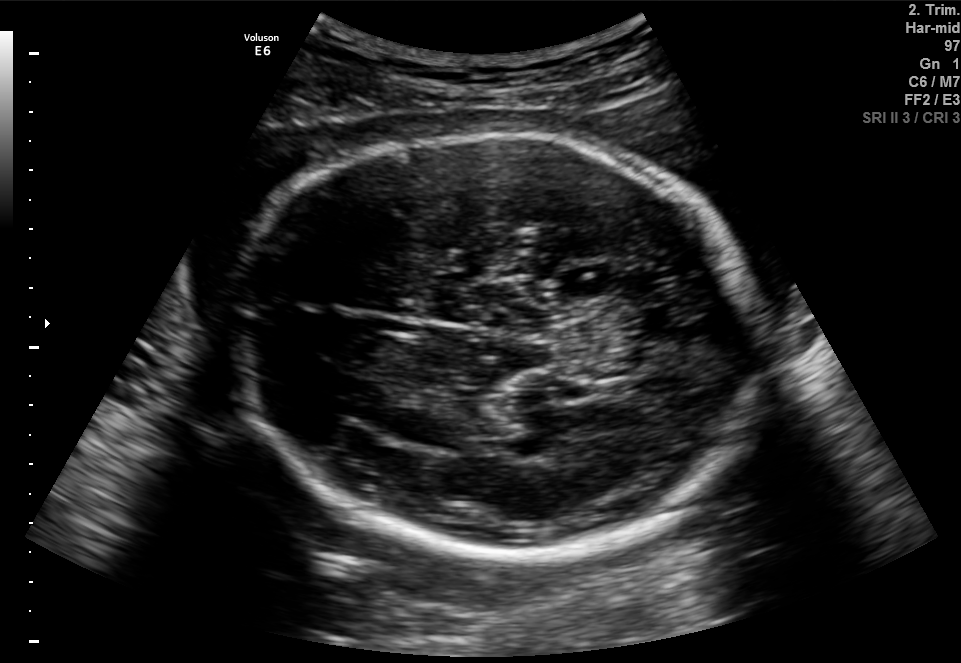
In this fetal brain, trans-thalamic plane, give the bounding box of the fetal head.

[229,132,756,557]